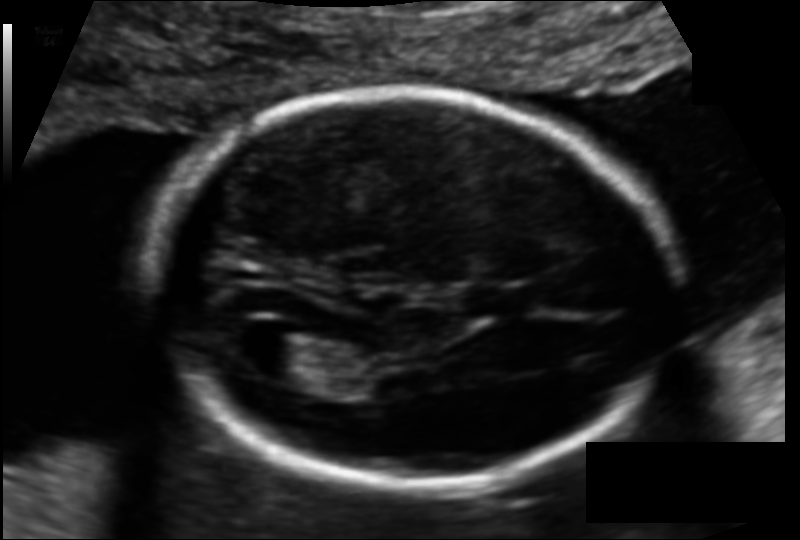
From this fetal ultrasound, estimate the head circumference (image width 91.1 mm).

Head circumference: 169.0 mm.